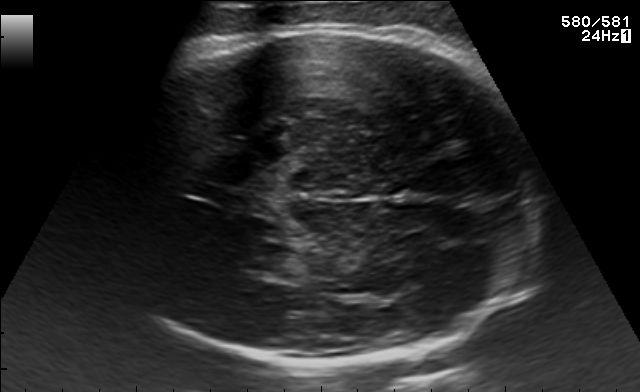
In this fetal brain, trans-thalamic plane, give bounding boxes for the head outline, cavum septum pellucidum (CSP), and lateral ventricle (LV), where visible.

Head: [91,29,533,364]